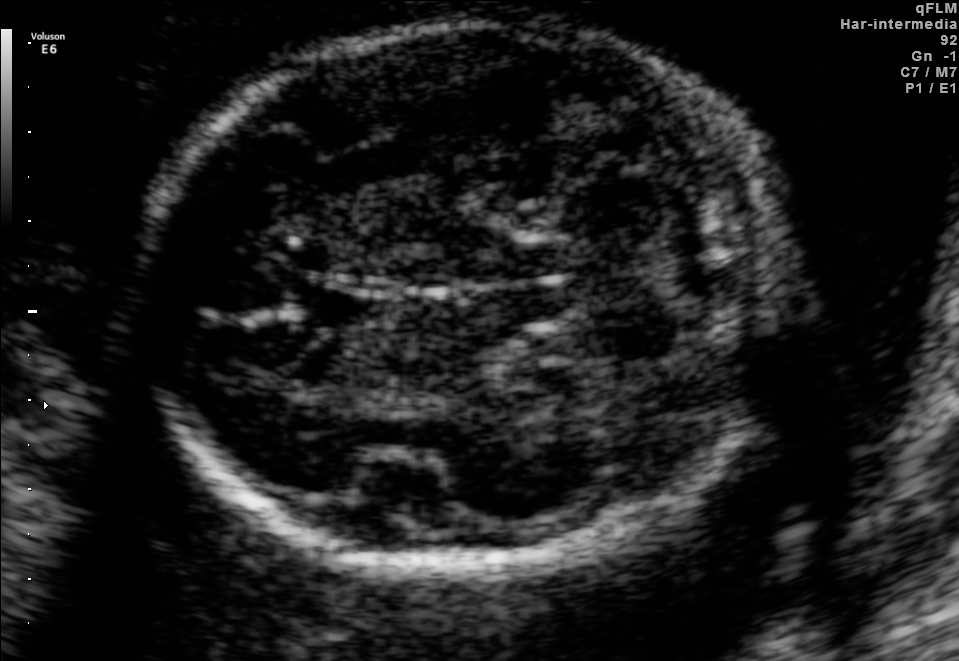
Fetal brain, trans-cerebellum plane. Locate the fetal head.

Head: [145,28,776,567]